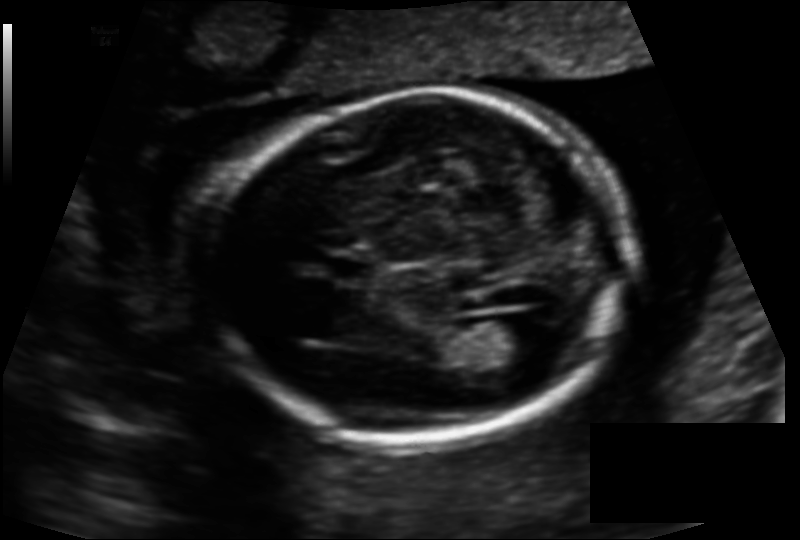
In this fetal head ultrasound, give the bounding box of the fetal head. Image width: 107.3 mm.

[205,93,628,444]